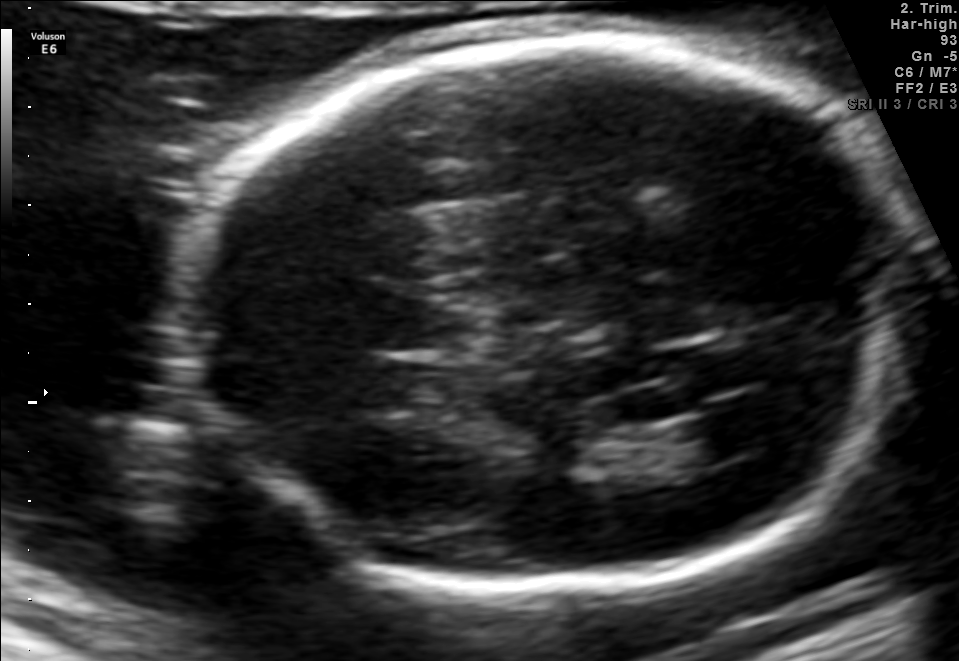
Fetal brain, trans-ventricular plane. Locate the cavum septum pellucidum.

CSP: [366,293,485,359]